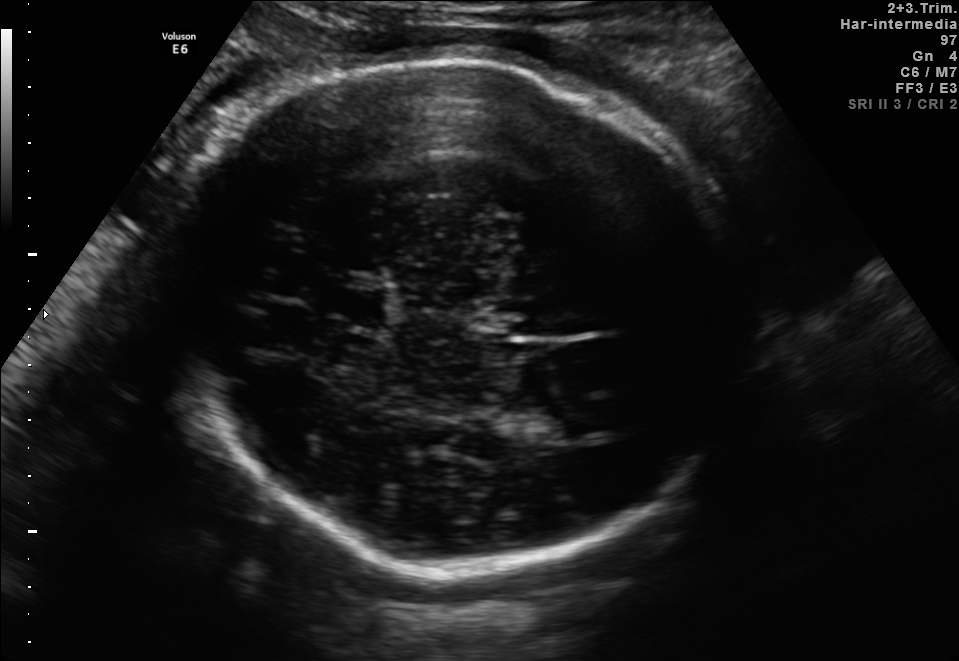
Fetal brain, trans-thalamic plane. Give [x1,y1,x2,y2] bounding boxes for each visible structure among: fetal head, CSP, LV.

Head: [157,56,734,563]
CSP: [337,286,387,330]
Lateral ventricle: [544,397,616,441]